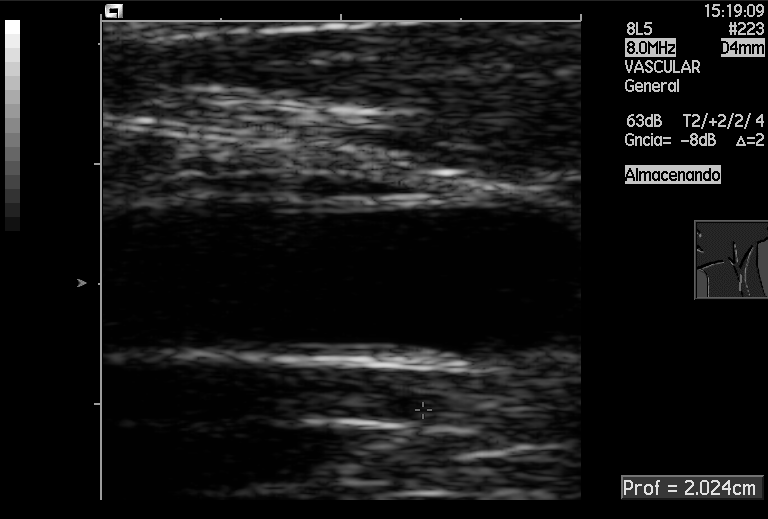
Classify this ultrasound image as one of these — fetal abdomen, fetal brain, fetal femur, fetal thorax, maternal cervix, or other. If it's fetal brain and one of the three standard brain planes (trans-thalamic, trans-cerebellum, trans-ventricular), name which.

Other